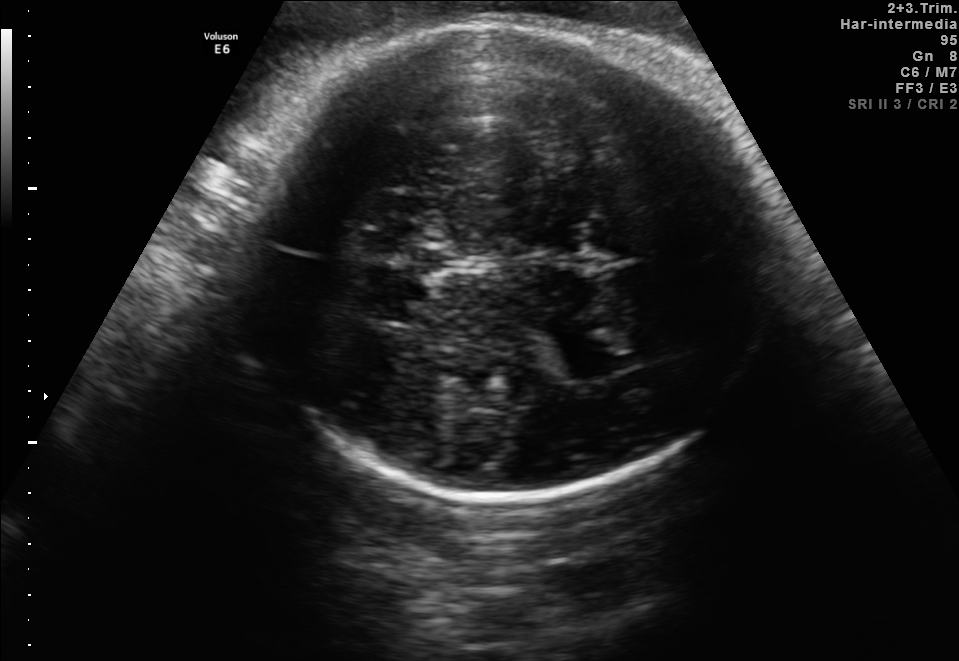
Classify this ultrasound image as one of these — fetal abdomen, fetal brain, fetal femur, fetal thorax, maternal cervix, or other. If it's fetal brain and one of the three standard brain planes (trans-thalamic, trans-cerebellum, trans-ventricular), name which.

Fetal brain (trans-thalamic plane)